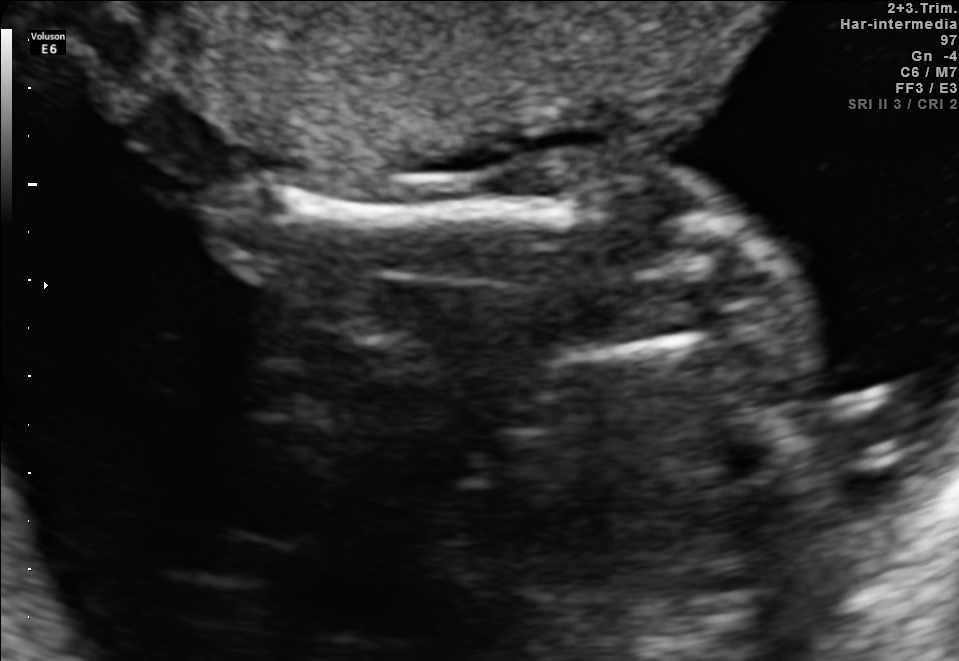
Classify this ultrasound image as one of these — fetal abdomen, fetal brain, fetal femur, fetal thorax, maternal cervix, or other. If it's fetal brain and one of the three standard brain planes (trans-thalamic, trans-cerebellum, trans-ventricular), name which.

Other